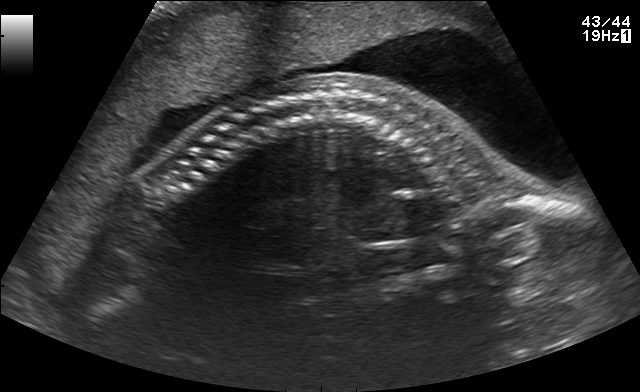
Classify this ultrasound image as one of these — fetal abdomen, fetal brain, fetal femur, fetal thorax, maternal cervix, or other. If it's fetal brain and one of the three standard brain planes (trans-thalamic, trans-cerebellum, trans-ventricular), name which.

Other